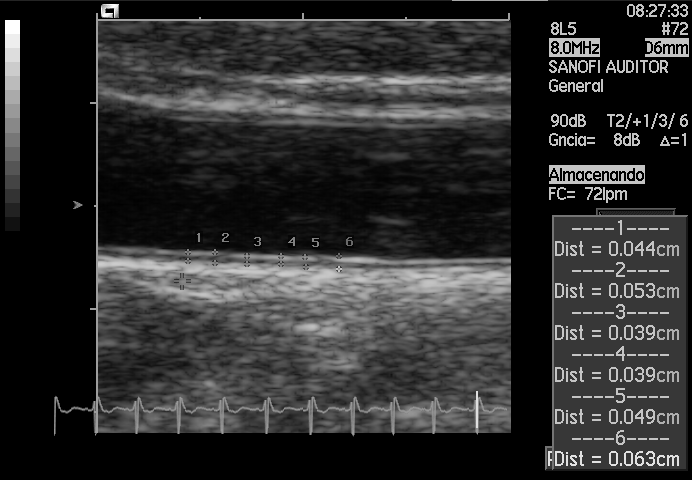
Classify this ultrasound image as one of these — fetal abdomen, fetal brain, fetal femur, fetal thorax, maternal cervix, or other. If it's fetal brain and one of the three standard brain planes (trans-thalamic, trans-cerebellum, trans-ventricular), name which.

Other